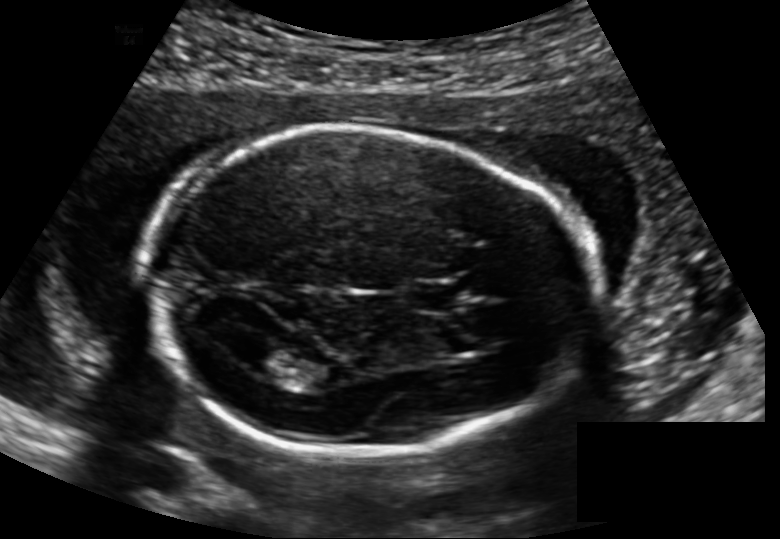
Fetal head ultrasound. Image width: 115.4 mm. Where is the cavum septum pellucidum?

CSP bounding box: [411,280,460,313]